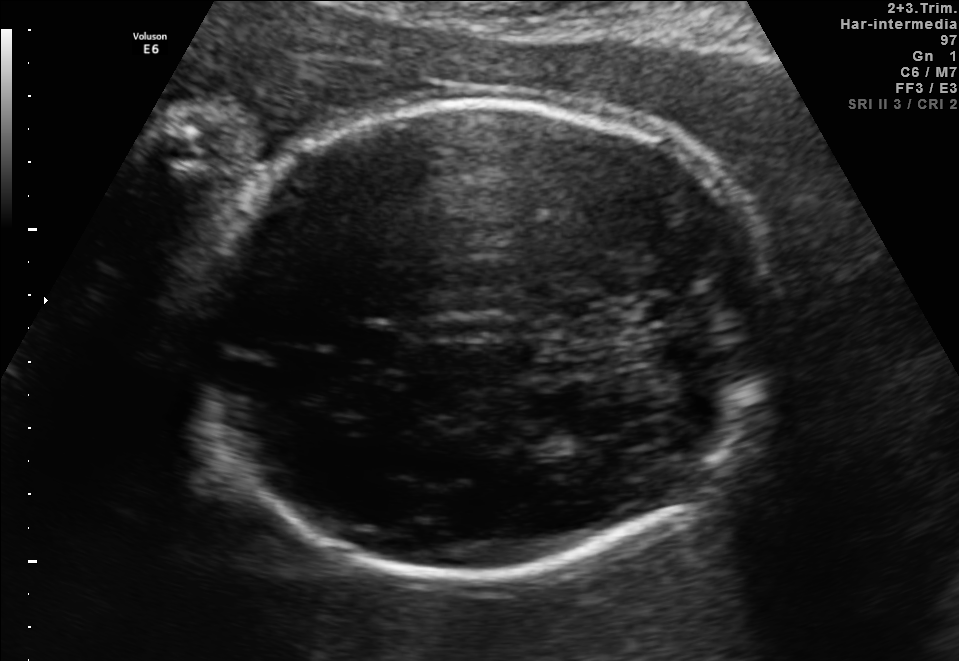
In this fetal brain, trans-thalamic plane, give the bounding box of the fetal head.

[187,100,776,583]